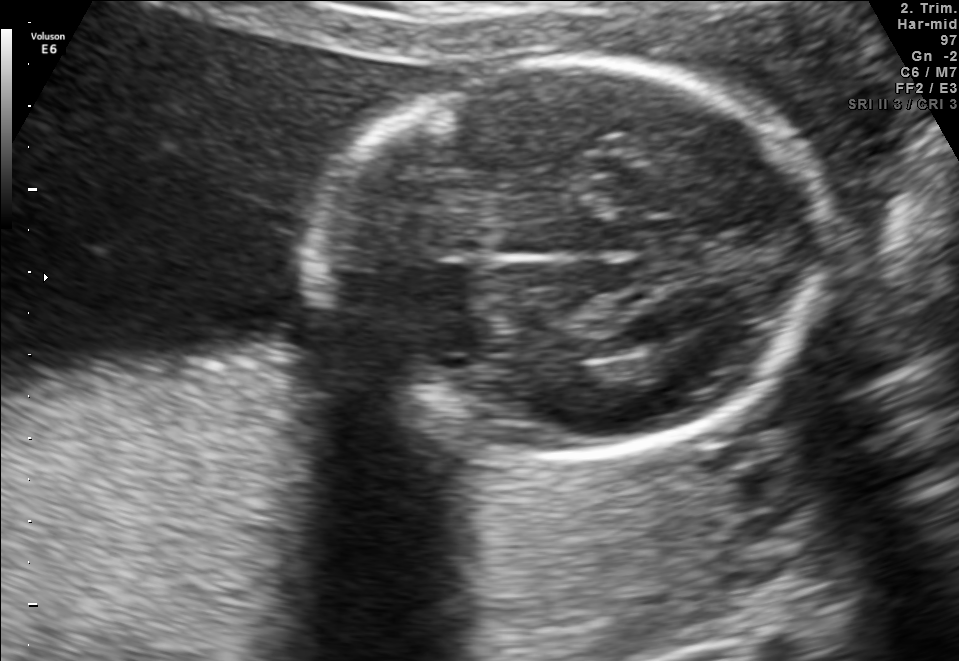
Fetal brain, trans-thalamic plane. Locate the fetal head.

Head: [302,59,843,460]